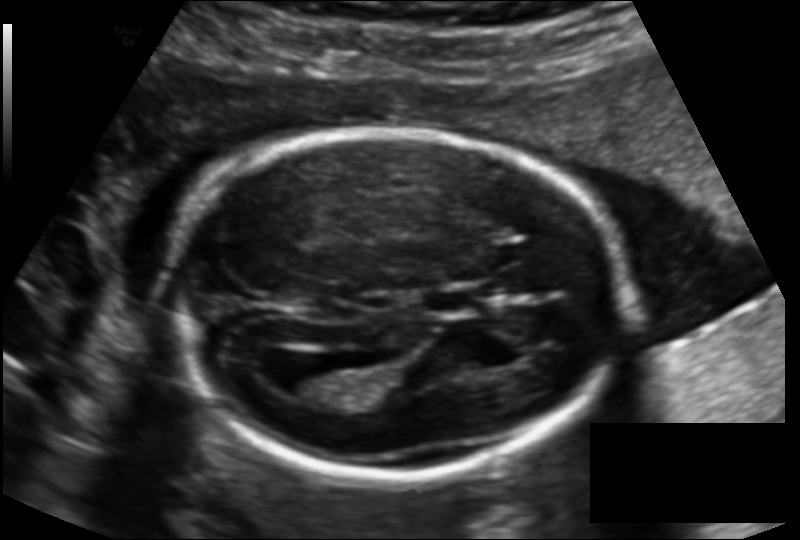
Measure the fetal head circumference shown in this ultrasound image. Image width: 109.0 mm.

Head circumference: 181.4 mm.